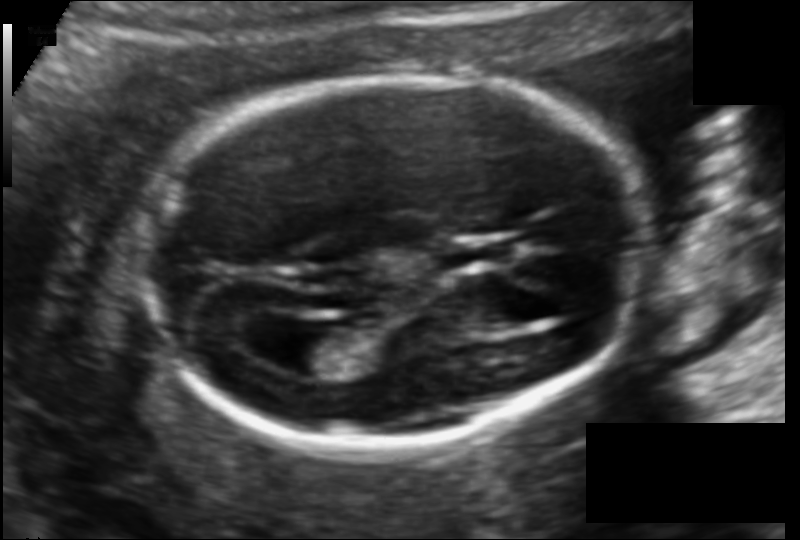
What is the fetal head circumference? Image width is 91.5 mm.

158.9 mm